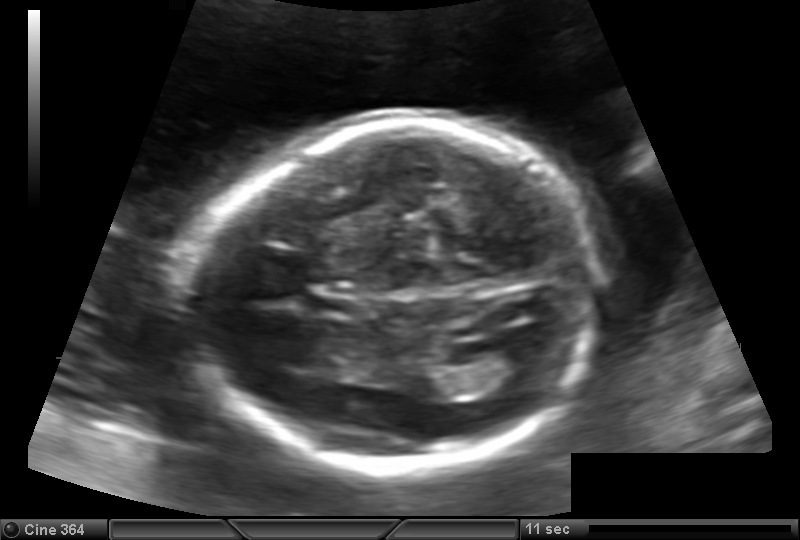
Fetal head ultrasound. Image width: 115.2 mm. Give [x1,y1,x2,y2] bounding boxes for each visible structure among: fetal head, CSP, LV.

Head: [200,120,595,471]
CSP: [303,288,361,323]
Lateral ventricle: [472,338,544,394]